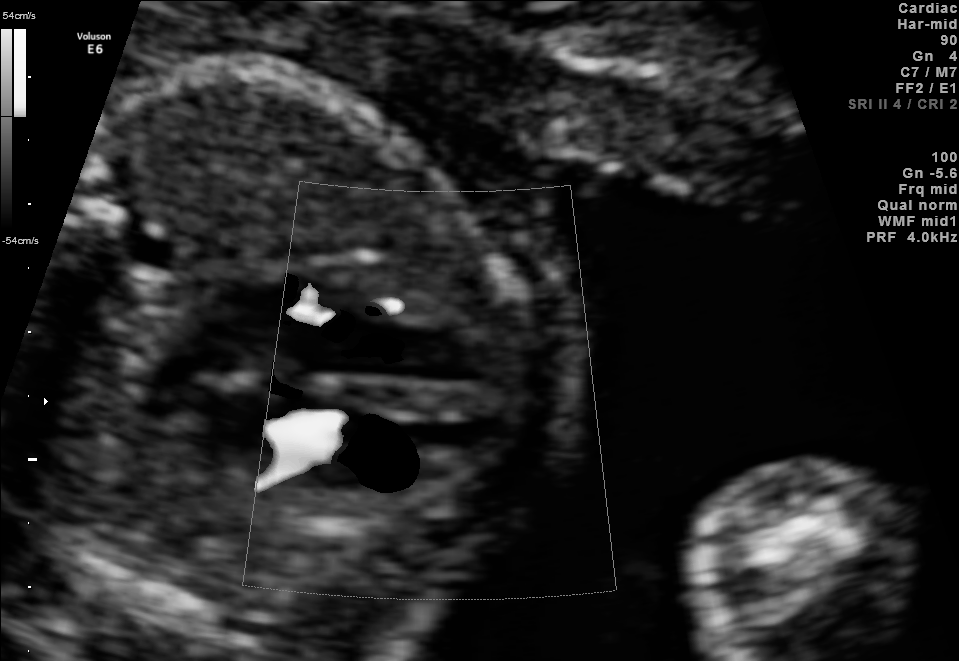
This is a 2D ultrasound frame. Does it show fetal abdomen, fetal brain, fetal femur, fetal thorax, maternal cervix, or other? If it's fetal brain and one of the three standard brain planes (trans-thalamic, trans-cerebellum, trans-ventricular), name which.

Other